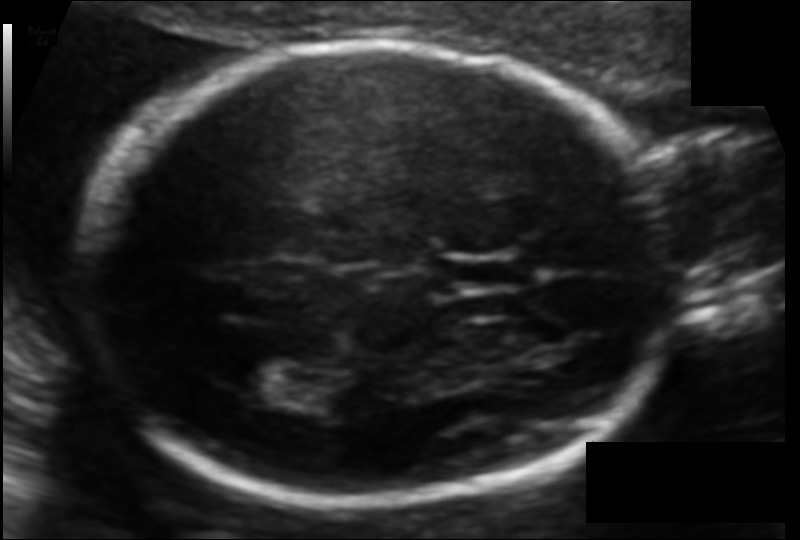
Fetal head ultrasound. Image width: 83.2 mm. Locate the fetal head.

Head: [82,42,685,502]